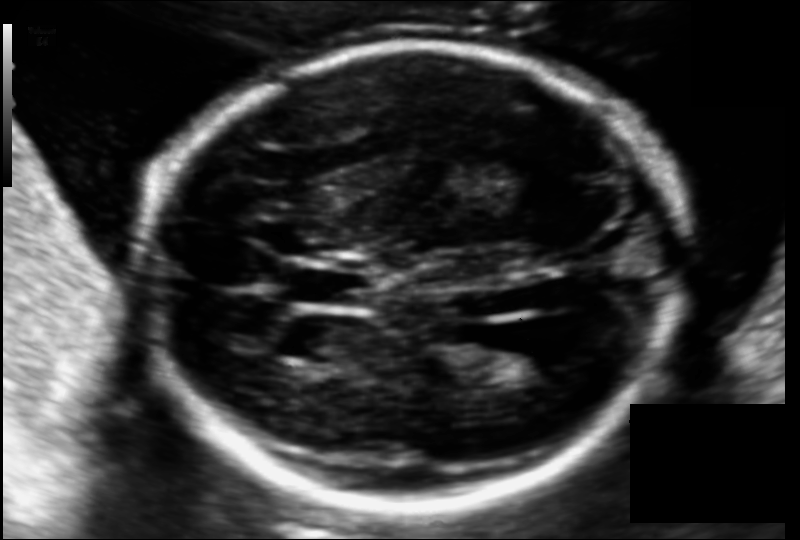
From this fetal ultrasound, estimate the head circumference (image width 94.4 mm).

Head circumference: 191.5 mm.